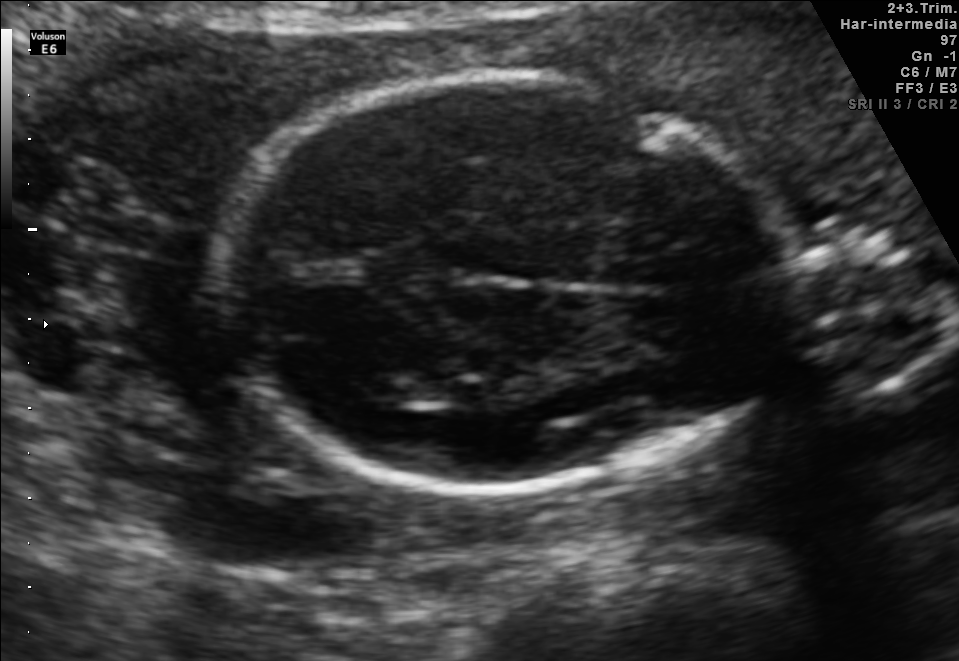
Classify this ultrasound image as one of these — fetal abdomen, fetal brain, fetal femur, fetal thorax, maternal cervix, or other. If it's fetal brain and one of the three standard brain planes (trans-thalamic, trans-cerebellum, trans-ventricular), name which.

Fetal brain (trans-thalamic plane)